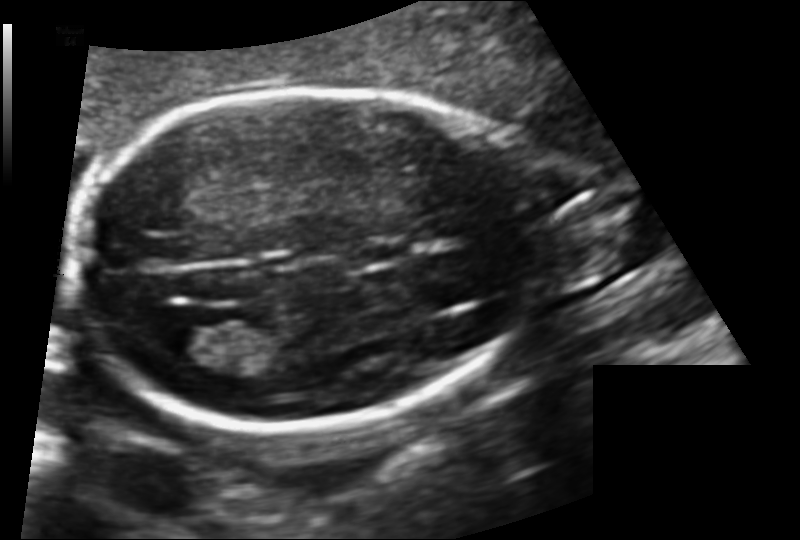
Fetal head ultrasound. Image width: 102.4 mm. Give [x1,y1,x2,y2] bounding boxes for each visible structure among: fetal head, CSP, LV.

Head: [80,90,545,427]
Lateral ventricle: [167,319,246,363]